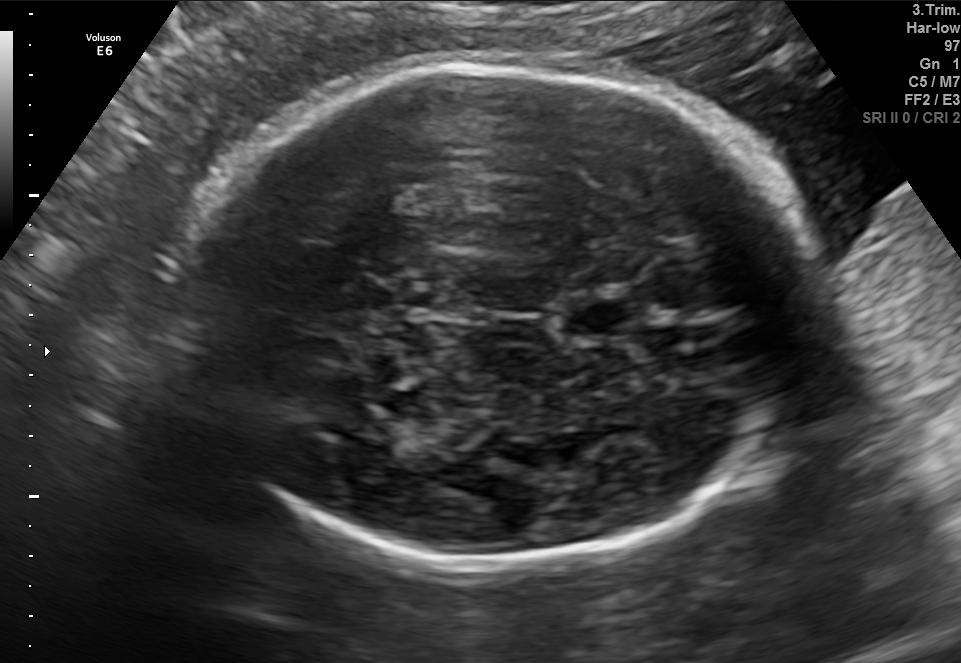
Fetal brain, trans-thalamic plane. Locate the fetal head.

Head: [181,64,814,569]